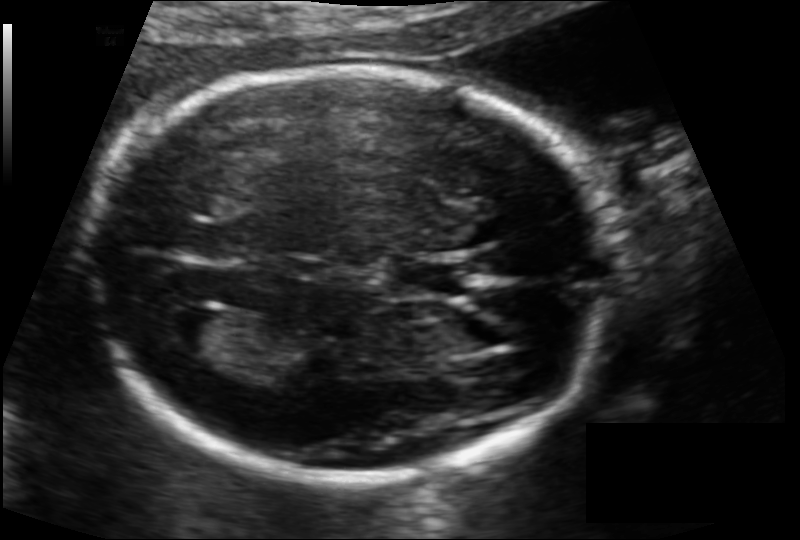
In this fetal head ultrasound, give the bounding box of the cavum septum pellucidum. Image width: 91.1 mm.

[388,257,469,297]